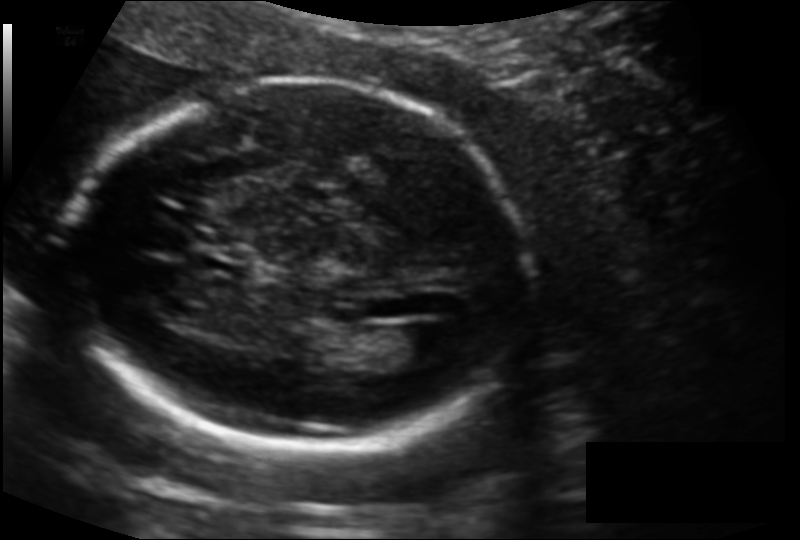
In this fetal head ultrasound, give bounding boxes for the head outline, cavum septum pellucidum (CSP), and lateral ventricle (LV), where visible. Image width: 101.6 mm.

Head: [67,79,530,448]
Lateral ventricle: [379,322,454,367]